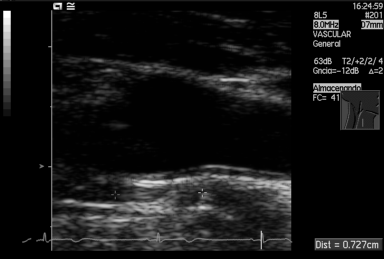
Which standard ultrasound plane is shown: fetal abdomen, fetal brain, fetal femur, fetal thorax, maternal cervix, or other? If it's fetal brain and one of the three standard brain planes (trans-thalamic, trans-cerebellum, trans-ventricular), name which.

Other